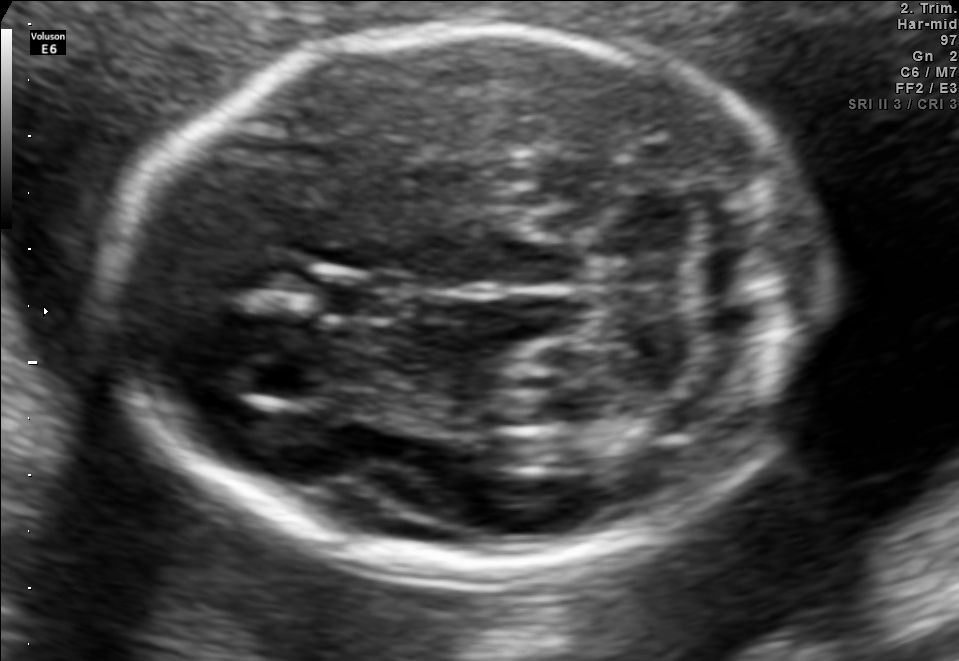
In this fetal brain, trans-cerebellum plane, give bounding boxes for the head outline, cavum septum pellucidum (CSP), and lateral ventricle (LV), where visible.

Head: [111,26,826,573]
CSP: [321,275,405,321]